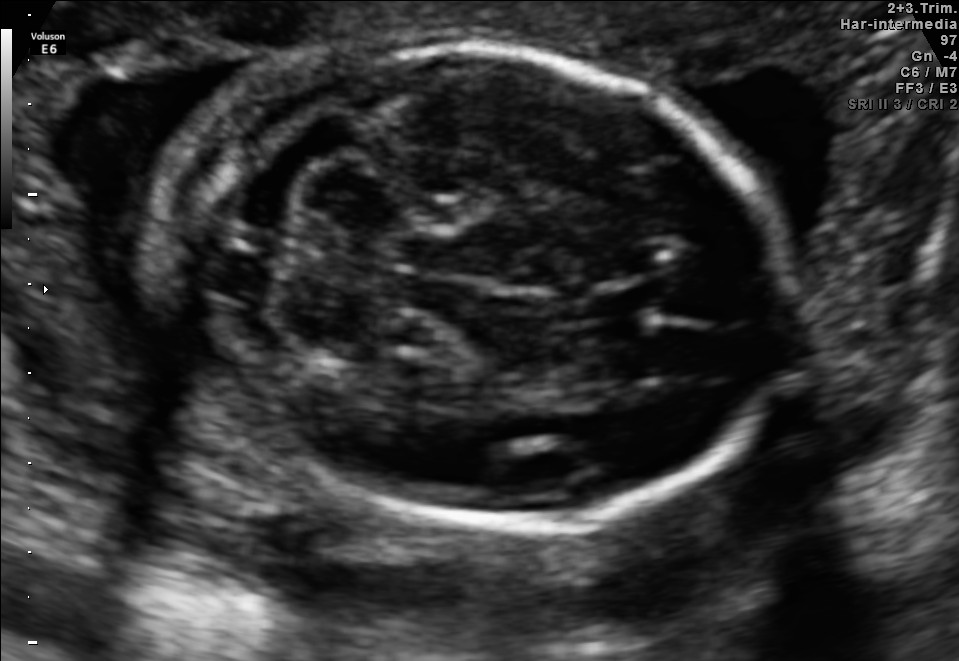
Fetal brain, trans-cerebellum plane. Give [x1,y1,x2,y2] bounding boxes for each visible structure among: fetal head, CSP, LV.

Head: [147,43,790,526]